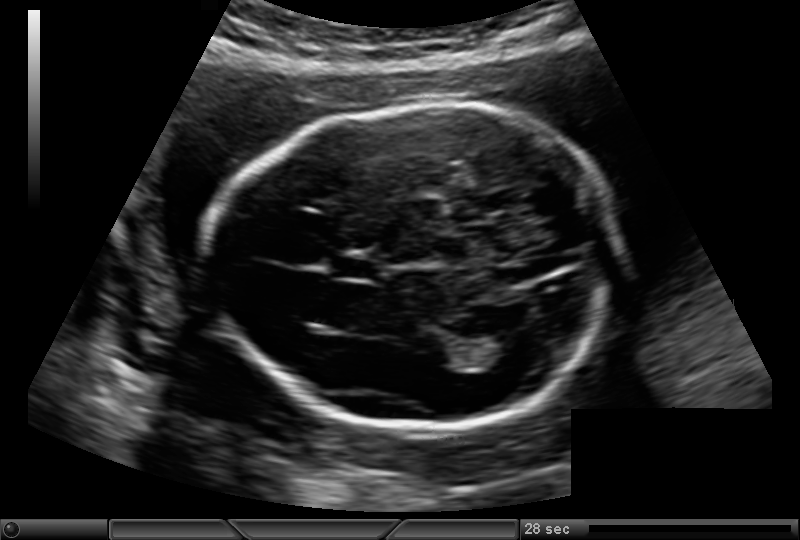
Fetal head ultrasound. Image width: 117.2 mm. Locate the fetal head.

Head: [209,107,616,430]